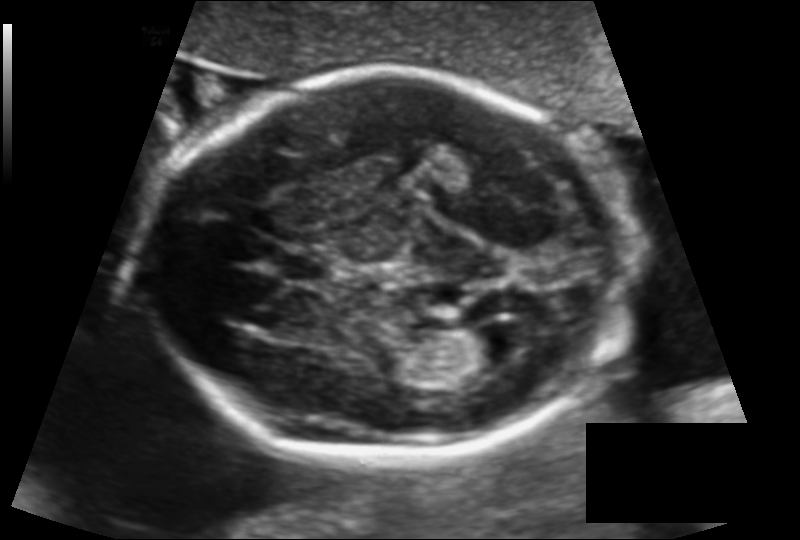
Fetal head ultrasound. Image width: 103.5 mm. Where is the fetal head?

Head bounding box: [146,70,632,457]